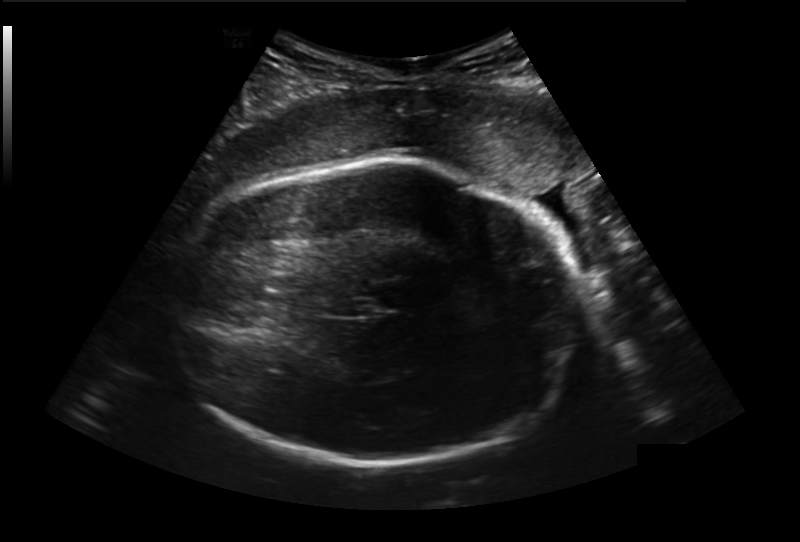
Fetal head ultrasound. Image width: 188.7 mm. Locate the fetal head.

Head: [165,158,581,464]